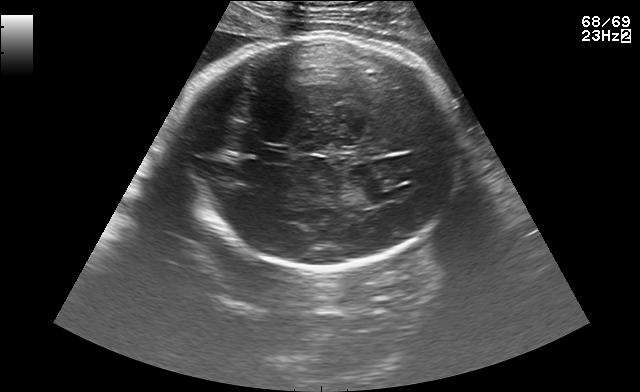
Fetal brain, trans-thalamic plane. Locate the lateral ventricle.

Lateral ventricle: [381,181,414,203]